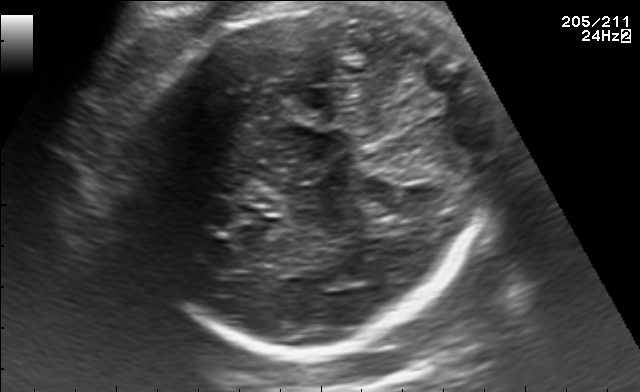
In this fetal brain, trans-thalamic plane, give bounding boxes for the head outline, cavum septum pellucidum (CSP), and lateral ventricle (LV), where visible.

Head: [126,7,491,351]